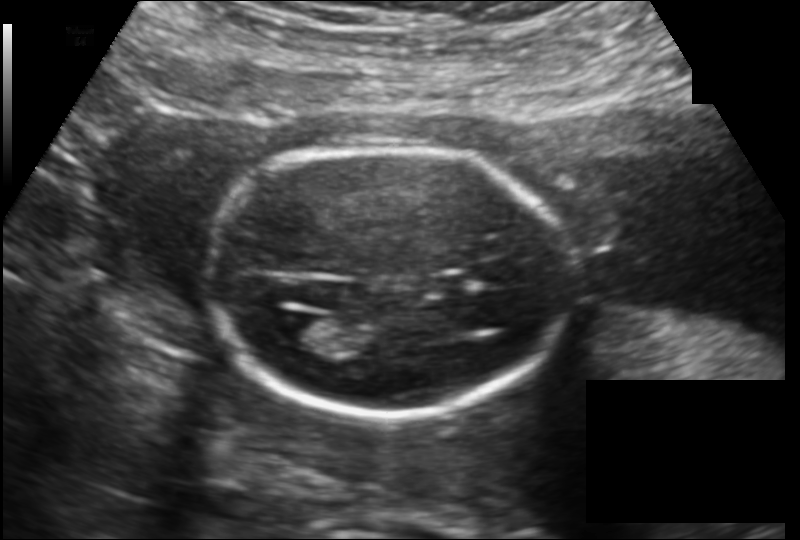
In this fetal head ultrasound, give bounding boxes for the head outline, cavum septum pellucidum (CSP), and lateral ventricle (LV), where visible. Image width: 119.1 mm.

Head: [206,149,571,416]
Lateral ventricle: [272,310,326,347]